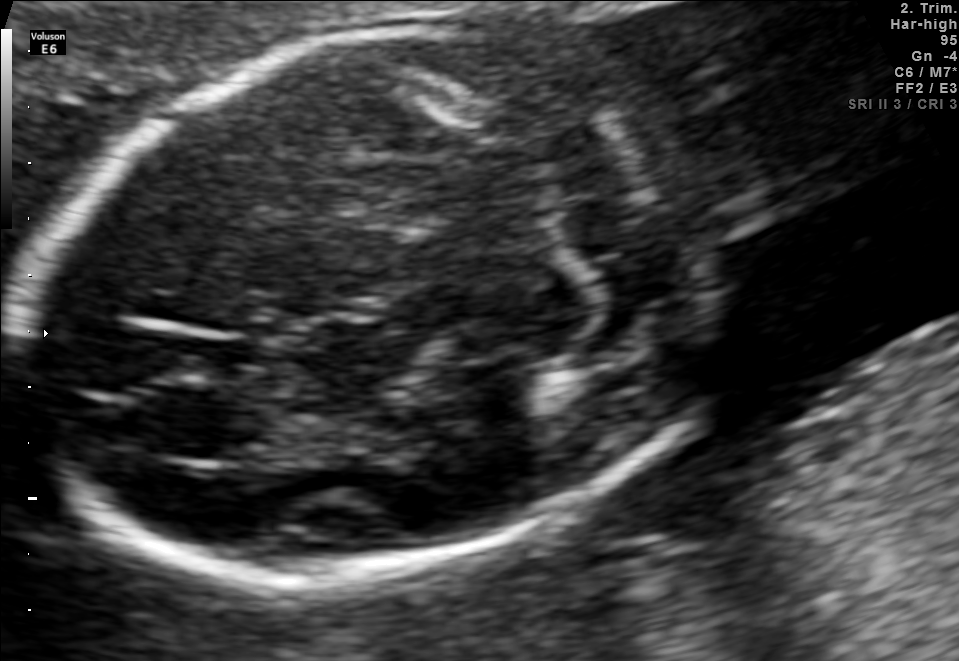
Fetal brain, trans-cerebellum plane. Locate the fetal head.

Head: [24,24,723,581]